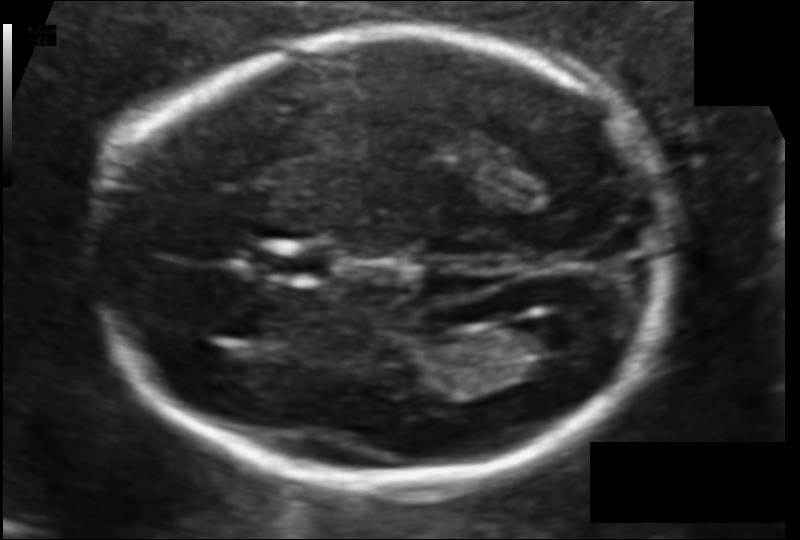
Measure the fetal head circumference shown in this ultrasound image. Image width: 85.0 mm.

Head circumference: 176.7 mm.